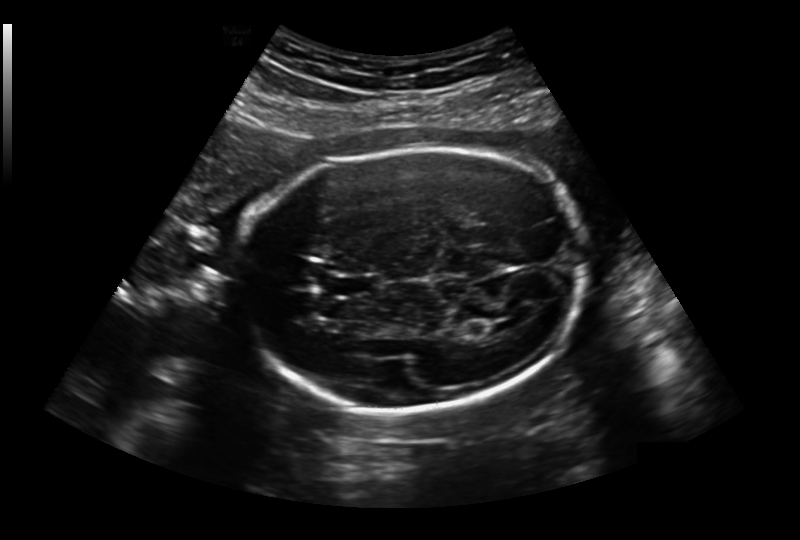
From this fetal ultrasound, estimate the head circumference (image width 188.7 mm).

Head circumference: 231.5 mm.